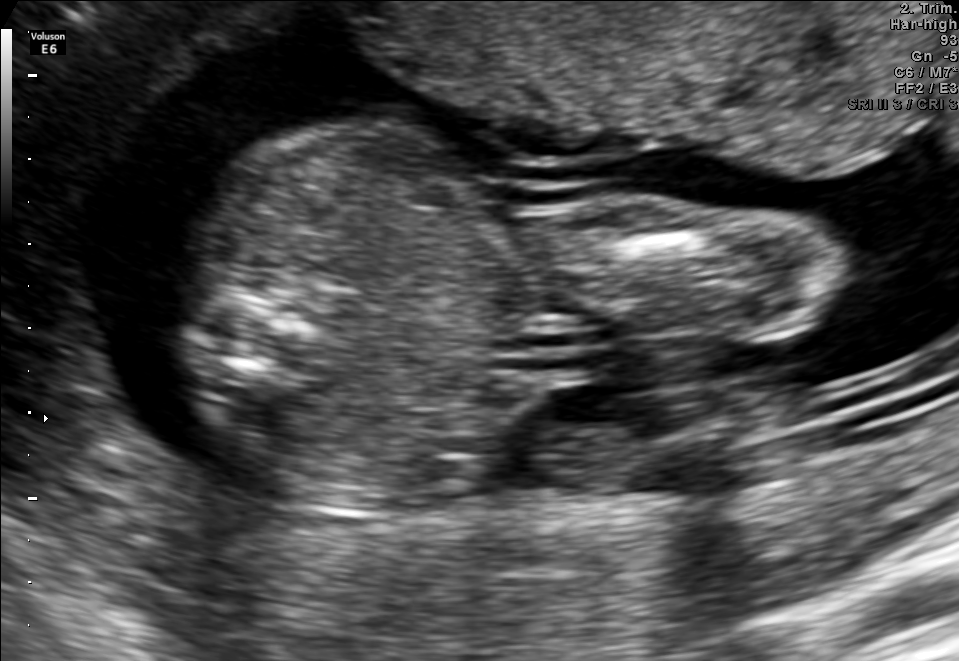
Classify this ultrasound image as one of these — fetal abdomen, fetal brain, fetal femur, fetal thorax, maternal cervix, or other. If it's fetal brain and one of the three standard brain planes (trans-thalamic, trans-cerebellum, trans-ventricular), name which.

Other